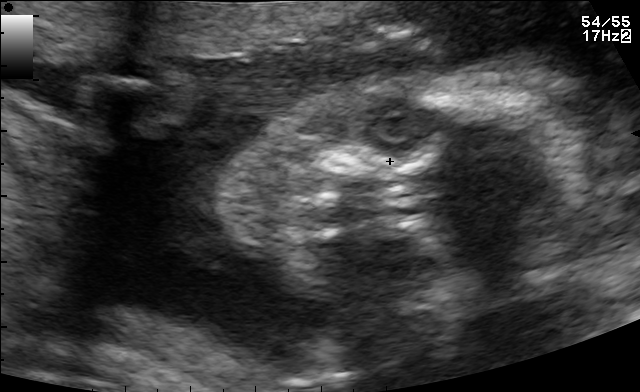
Identify the standard plane in this ultrasound image: fetal abdomen, fetal brain, fetal femur, fetal thorax, maternal cervix, or other. If it's fetal brain and one of the three standard brain planes (trans-thalamic, trans-cerebellum, trans-ventricular), name which.

Other